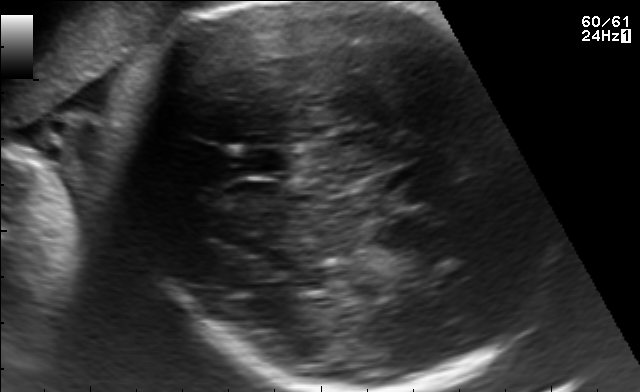
Fetal brain, trans-thalamic plane. Where is the fetal head?

Head bounding box: [137,3,525,389]